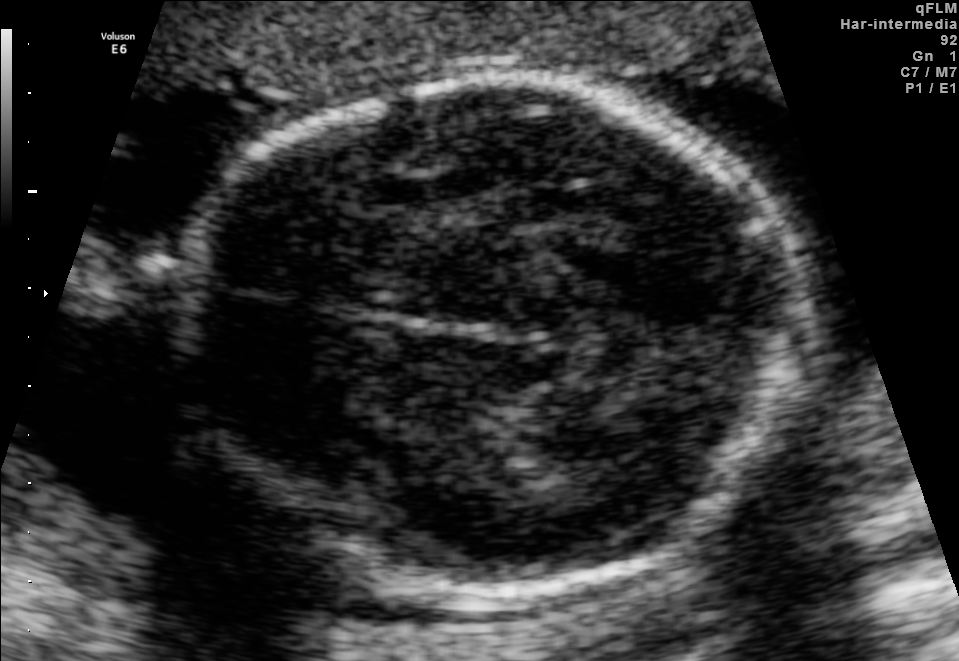
In this fetal brain, trans-thalamic plane, give the bounding box of the fetal head.

[175,80,804,595]